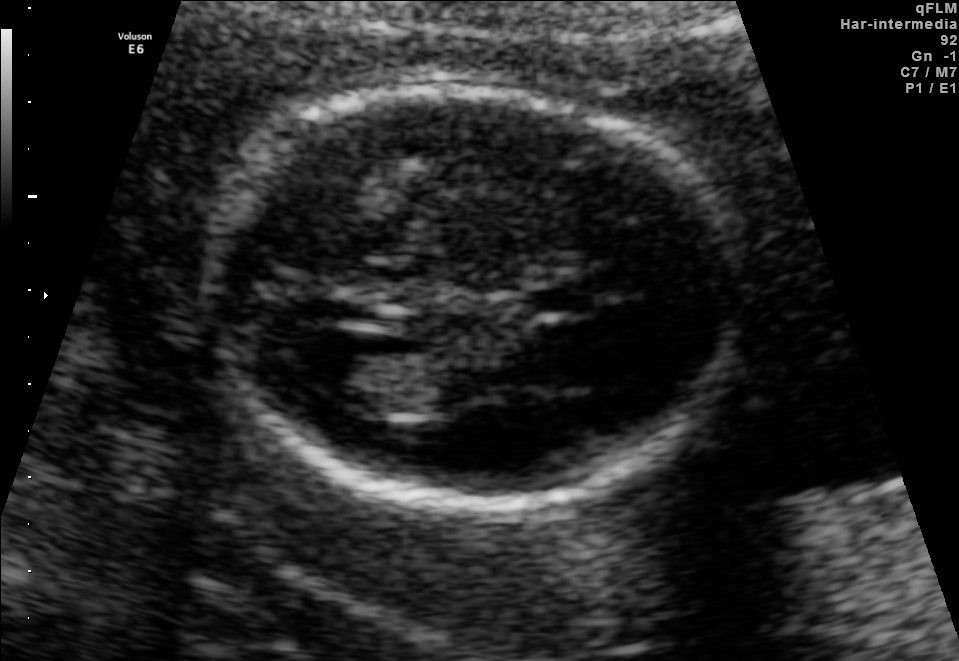
Fetal brain, trans-ventricular plane. Locate the lateral ventricle.

Lateral ventricle: [285,333,400,408]